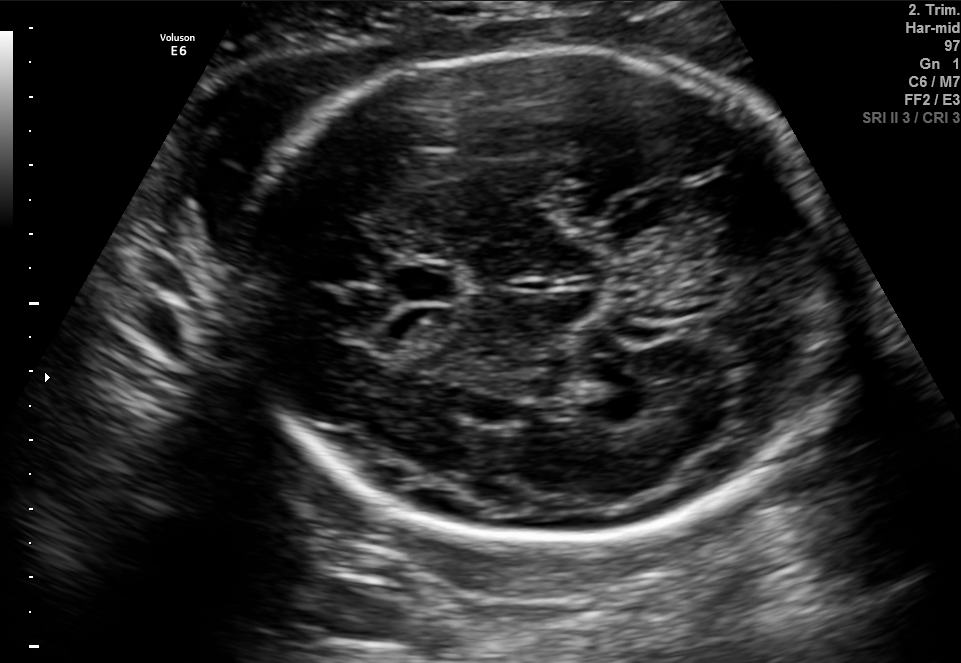
Fetal brain, trans-thalamic plane. Give [x1,y1,x2,y2] bounding boxes for each visible structure among: fetal head, CSP, LV.

Head: [233,47,842,550]
CSP: [395,266,458,300]